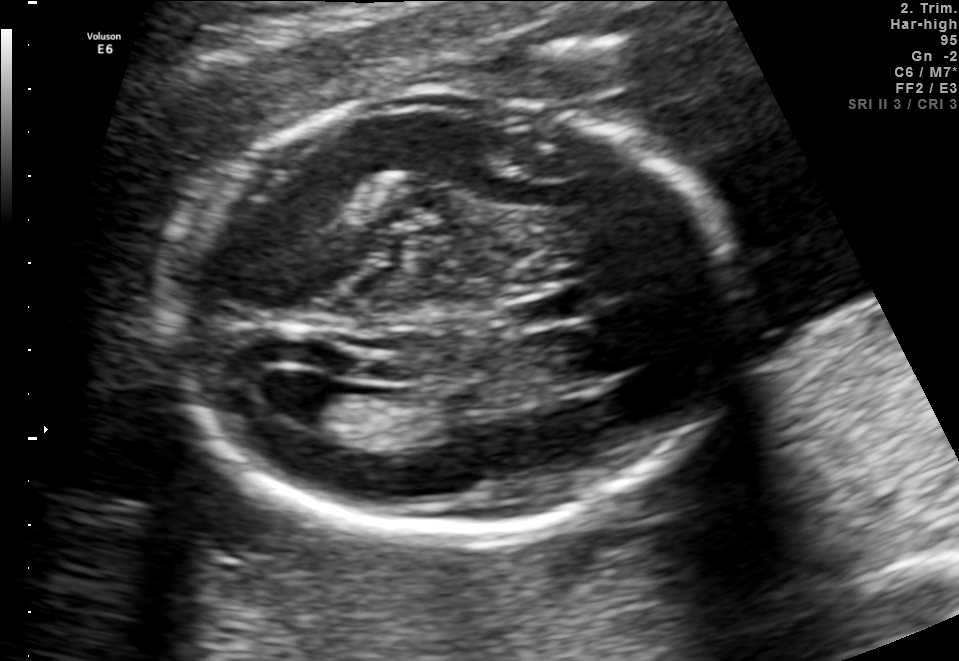
Fetal brain, trans-ventricular plane. Locate the cavum septum pellucidum.

CSP: [500,283,603,340]